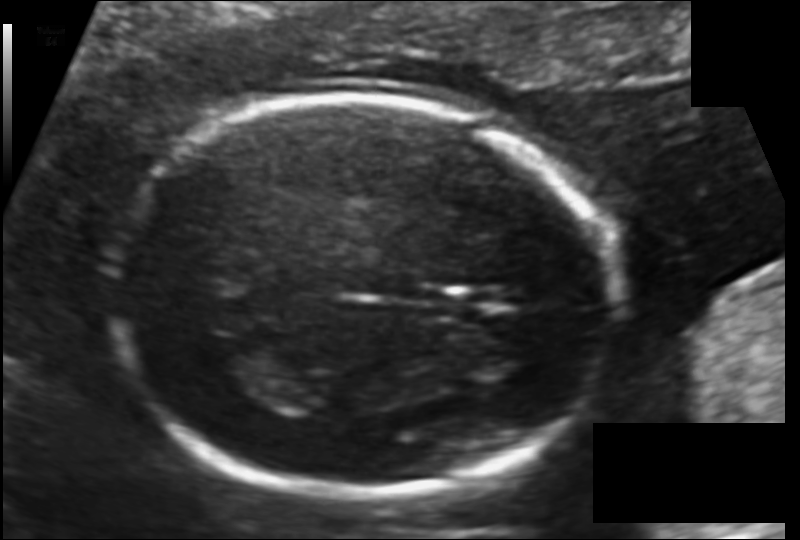
In this fetal head ultrasound, give the bounding box of the fetal head. Image width: 92.9 mm.

[107,96,616,494]